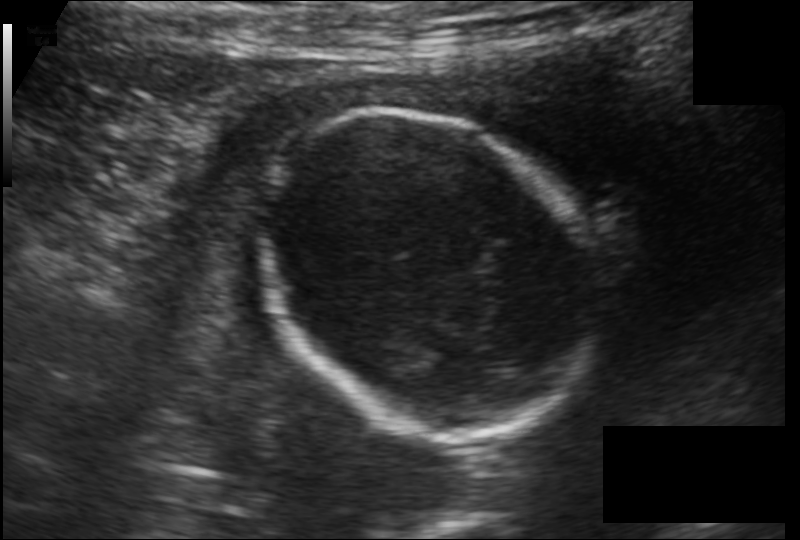
From this fetal ultrasound, estimate the head circumference (image width 116.2 mm).

Head circumference: 155.6 mm.